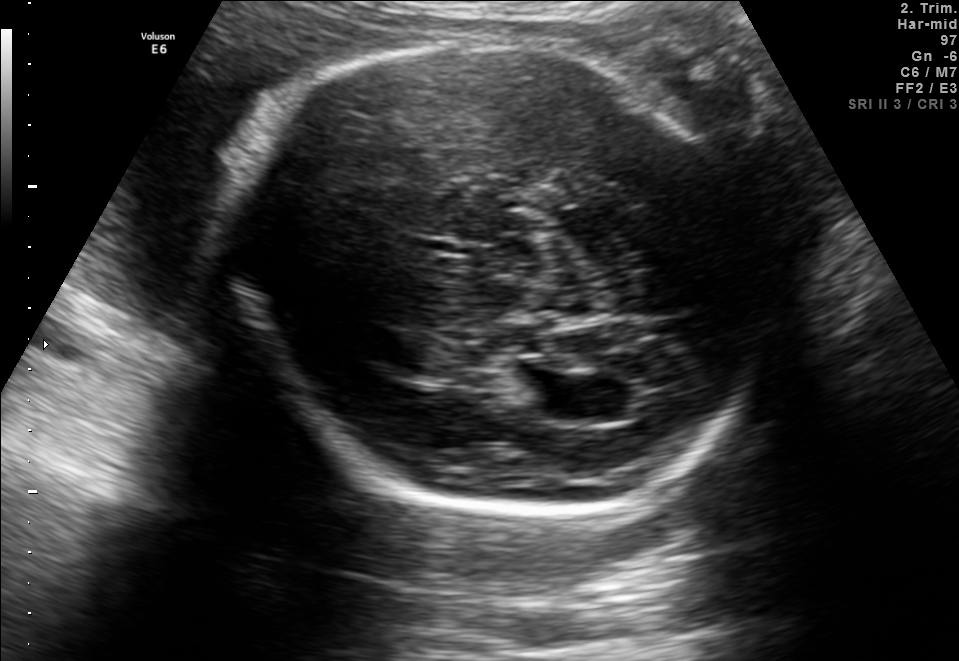
Fetal brain, trans-ventricular plane. Locate the fetal head.

Head: [228,28,775,525]